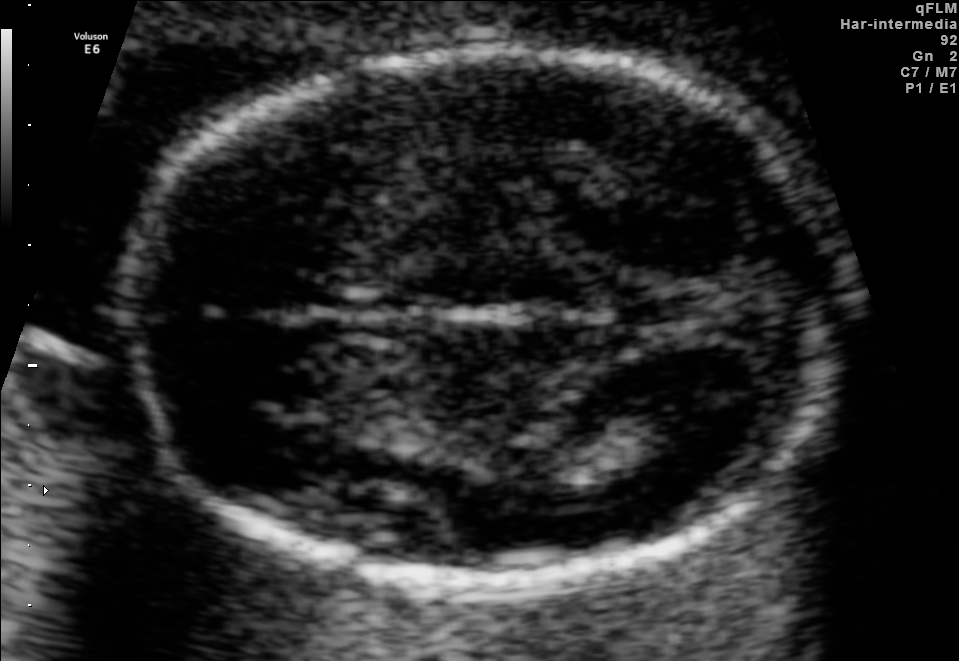
Fetal brain, trans-thalamic plane. Locate the fetal head and, if visible, the cavum septum pellucidum (CSP) and lateral ventricle (LV). Give bounding boxes as [x1,y1,x2,y2].

Head: [124,52,841,577]